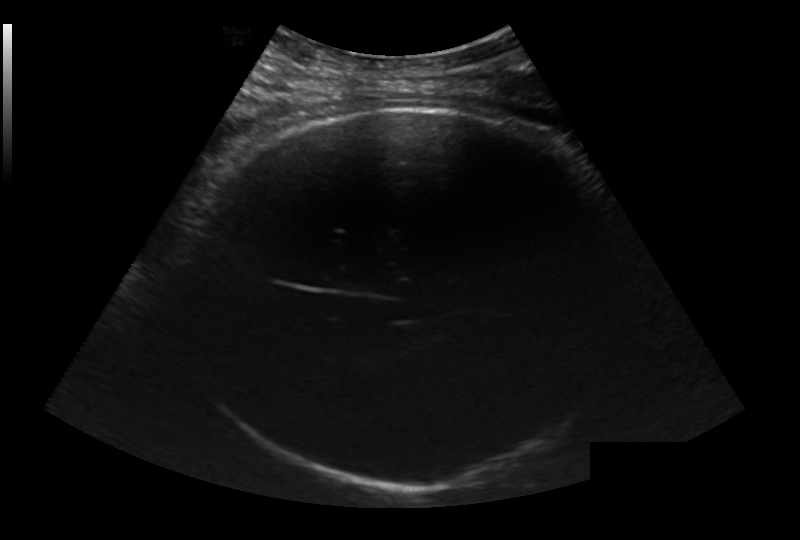
Fetal head ultrasound. Image width: 188.6 mm. Locate the fetal head and, if visible, the cavum septum pellucidum (CSP) and lateral ventricle (LV). Give bounding boxes as [x1,y1,x2,y2].

Head: [189,105,619,489]